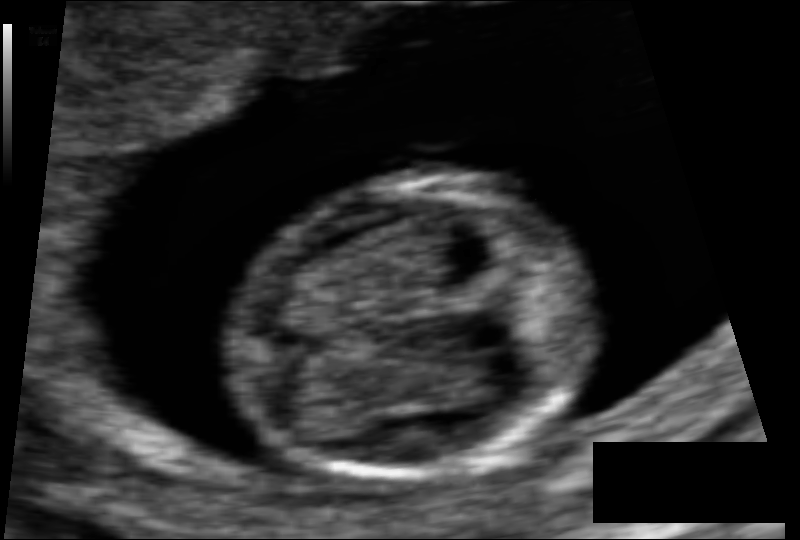
Fetal head ultrasound. Image width: 51.5 mm. Locate the fetal head and, if visible, the cavum septum pellucidum (CSP) and lateral ventricle (LV). Give bounding boxes as [x1,y1,x2,y2].

Head: [229,178,598,475]